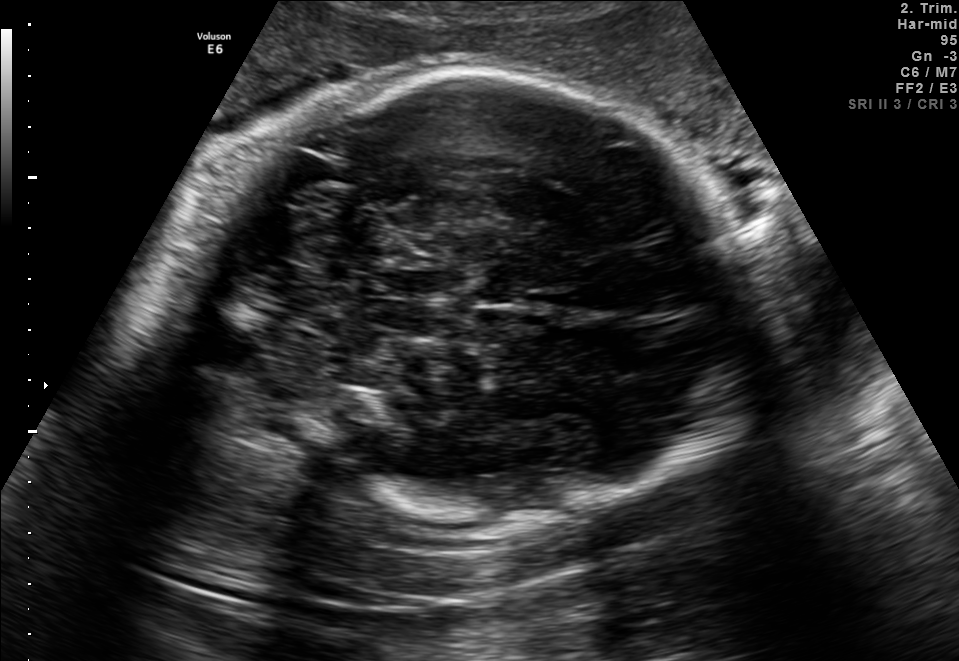
Fetal brain, trans-thalamic plane. Where is the fetal head?

Head bounding box: [218,67,755,528]